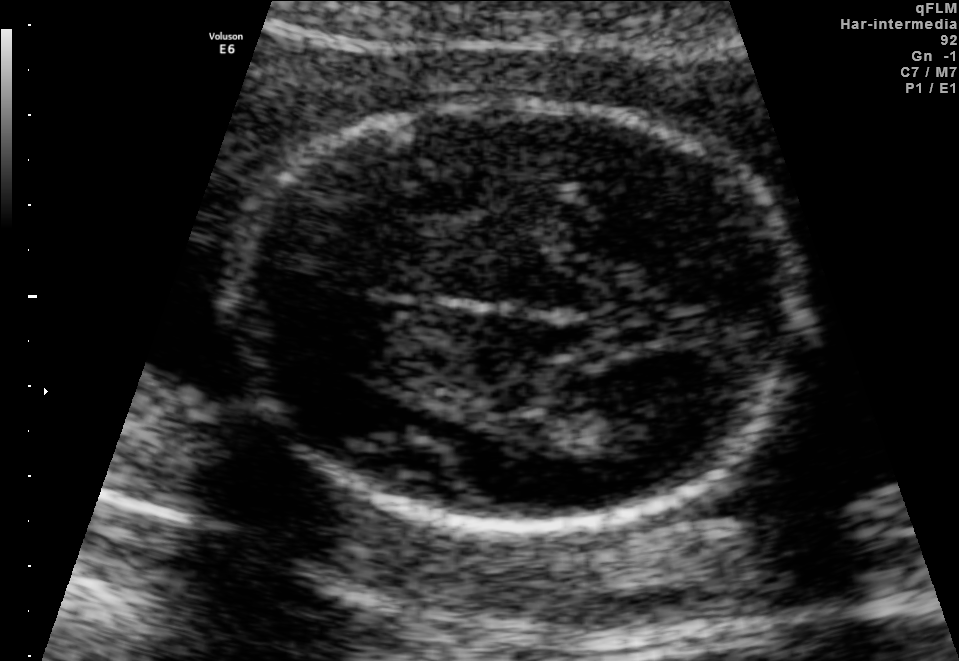
Fetal brain, trans-thalamic plane. Where is the fetal head?

Head bounding box: [231,98,802,527]